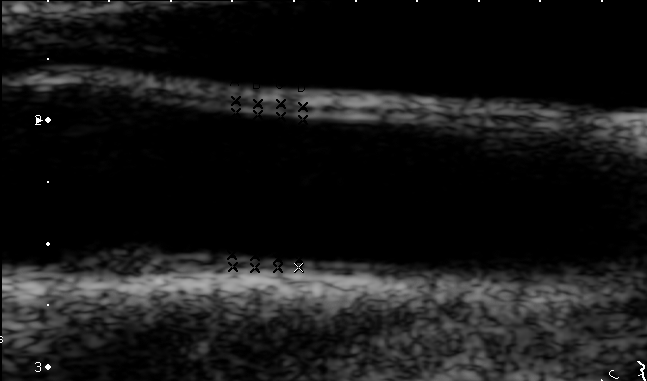
Classify this ultrasound image as one of these — fetal abdomen, fetal brain, fetal femur, fetal thorax, maternal cervix, or other. If it's fetal brain and one of the three standard brain planes (trans-thalamic, trans-cerebellum, trans-ventricular), name which.

Other